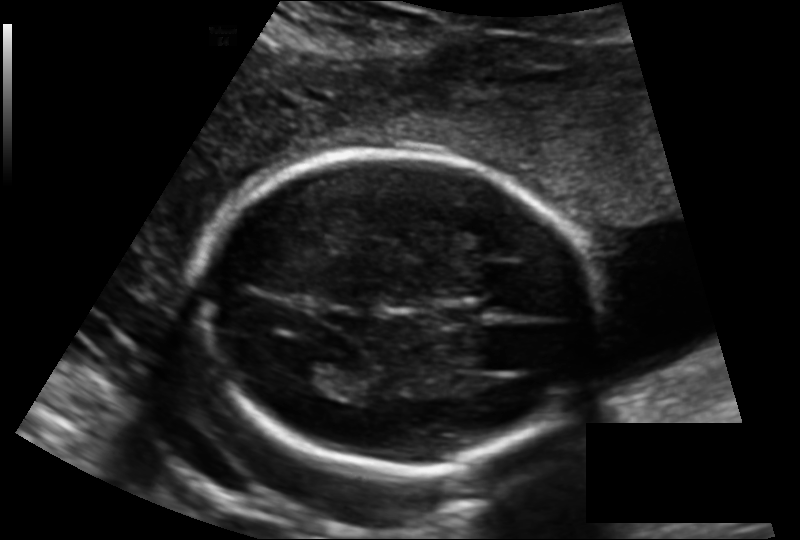
What is the fetal head circumference? Image width is 114.7 mm.

169.0 mm